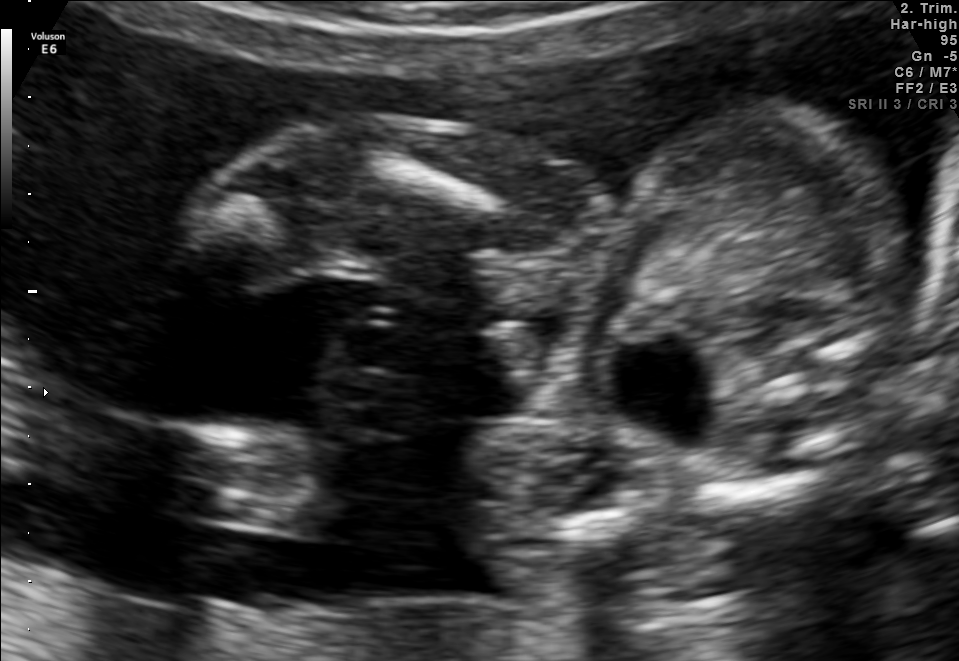
Classify this ultrasound image as one of these — fetal abdomen, fetal brain, fetal femur, fetal thorax, maternal cervix, or other. If it's fetal brain and one of the three standard brain planes (trans-thalamic, trans-cerebellum, trans-ventricular), name which.

Other